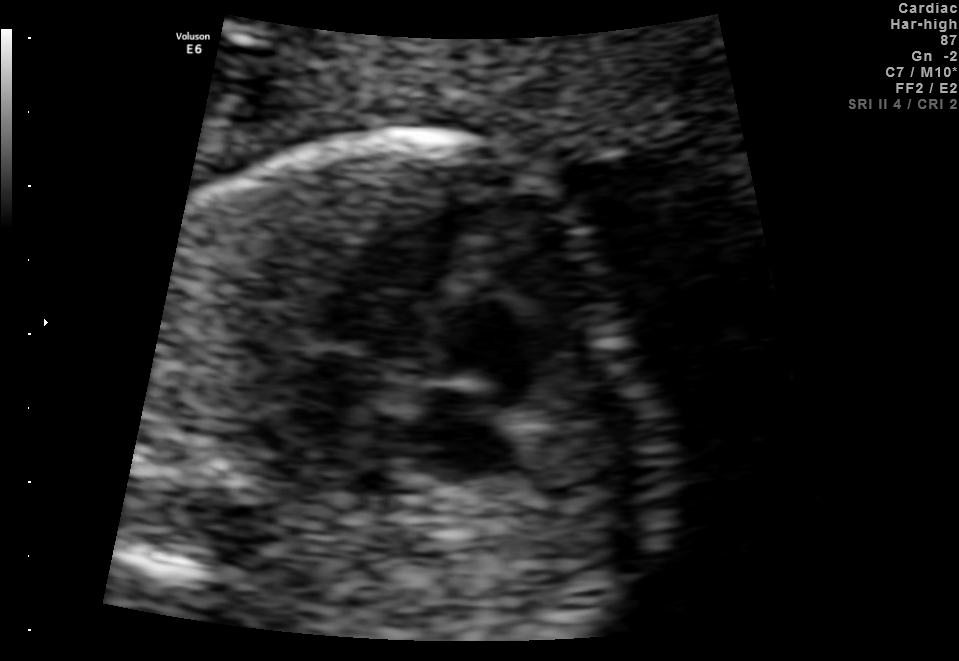
Classify this ultrasound image as one of these — fetal abdomen, fetal brain, fetal femur, fetal thorax, maternal cervix, or other. If it's fetal brain and one of the three standard brain planes (trans-thalamic, trans-cerebellum, trans-ventricular), name which.

Fetal thorax